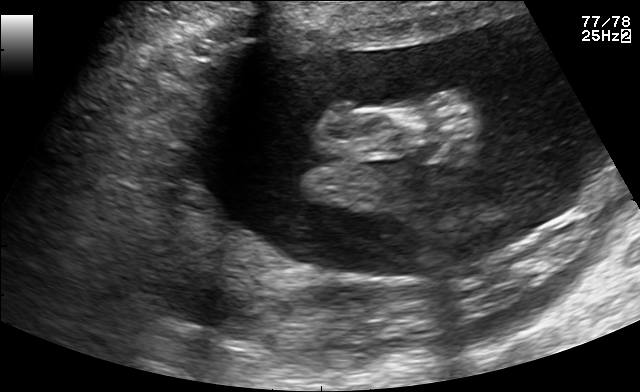
Identify the standard plane in this ultrasound image: fetal abdomen, fetal brain, fetal femur, fetal thorax, maternal cervix, or other. If it's fetal brain and one of the three standard brain planes (trans-thalamic, trans-cerebellum, trans-ventricular), name which.

Other